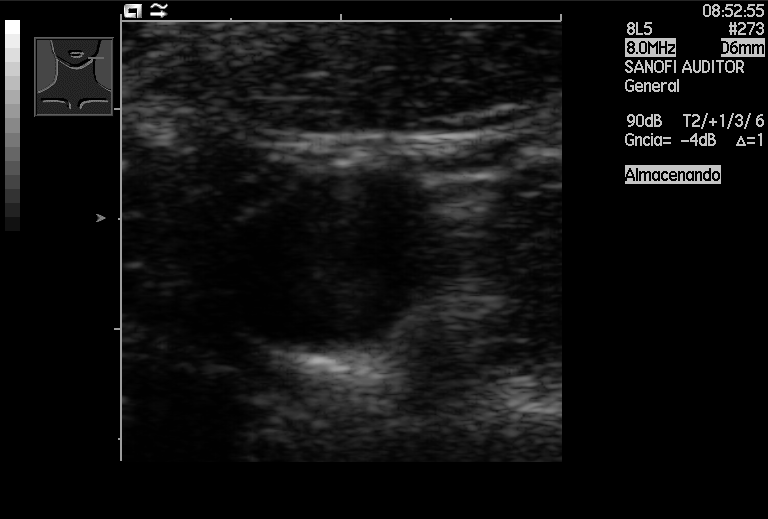
This is a 2D ultrasound frame. Does it show fetal abdomen, fetal brain, fetal femur, fetal thorax, maternal cervix, or other? If it's fetal brain and one of the three standard brain planes (trans-thalamic, trans-cerebellum, trans-ventricular), name which.

Other